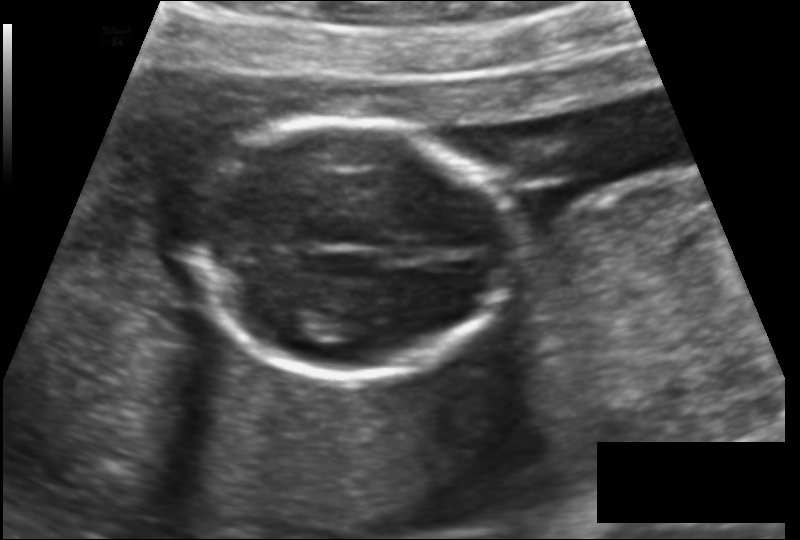
Estimate the fetal head circumference from this 2D ultrasound. Image width: 109.0 mm.

Head circumference: 126.2 mm.